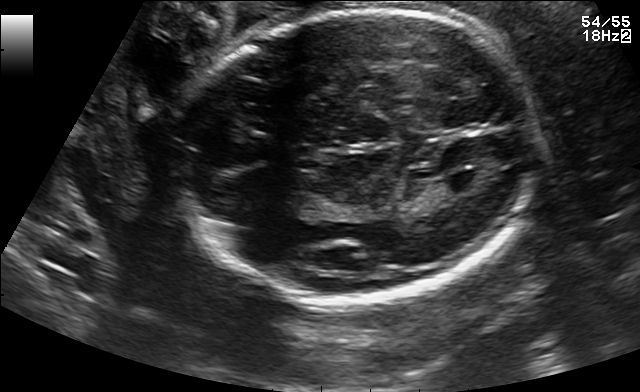
In this fetal brain, trans-ventricular plane, give the bounding box of the fetal head.

[168,5,549,307]